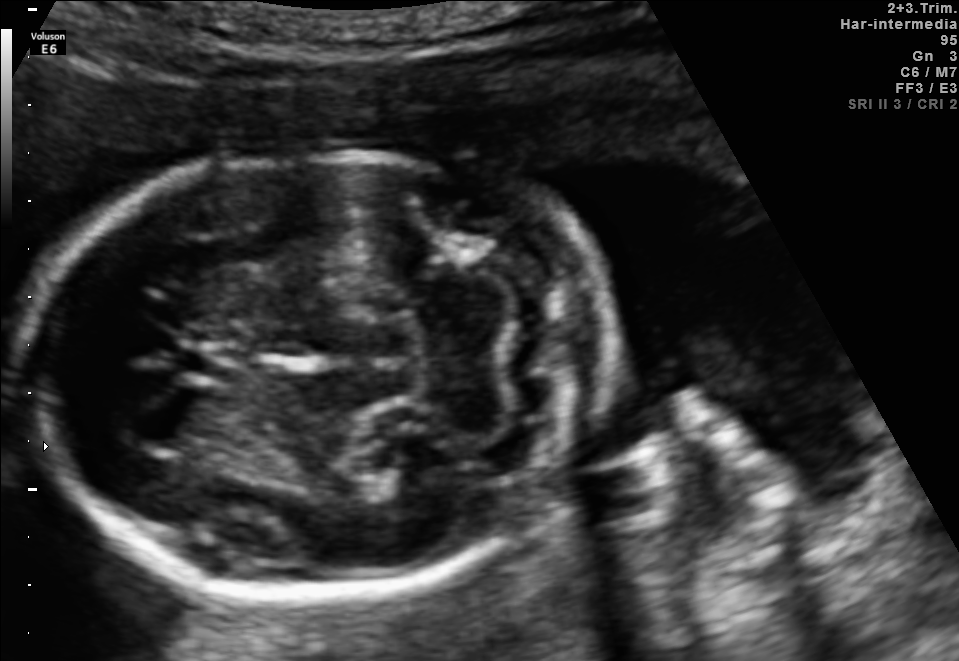
In this fetal brain, trans-cerebellum plane, give the bounding box of the cavum septum pellucidum.

[177,342,243,385]